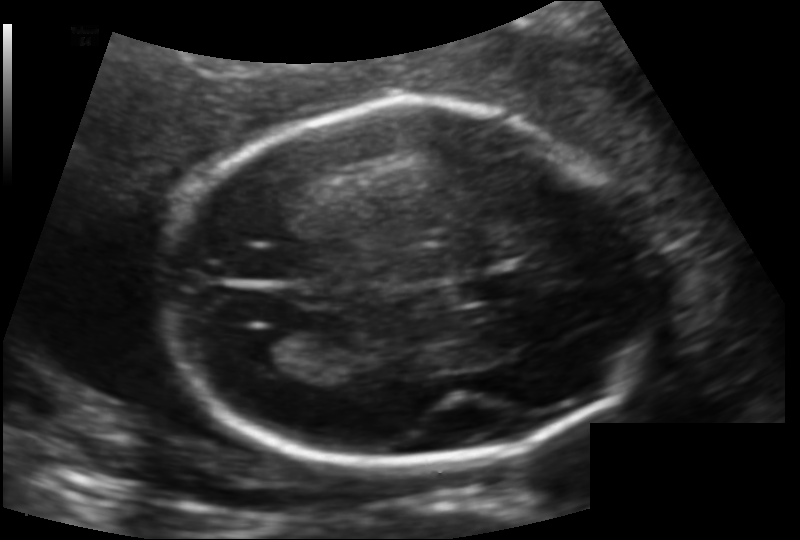
In this fetal head ultrasound, give the bounding box of the lateral ventricle. Image width: 106.2 mm.

[228,325,298,371]